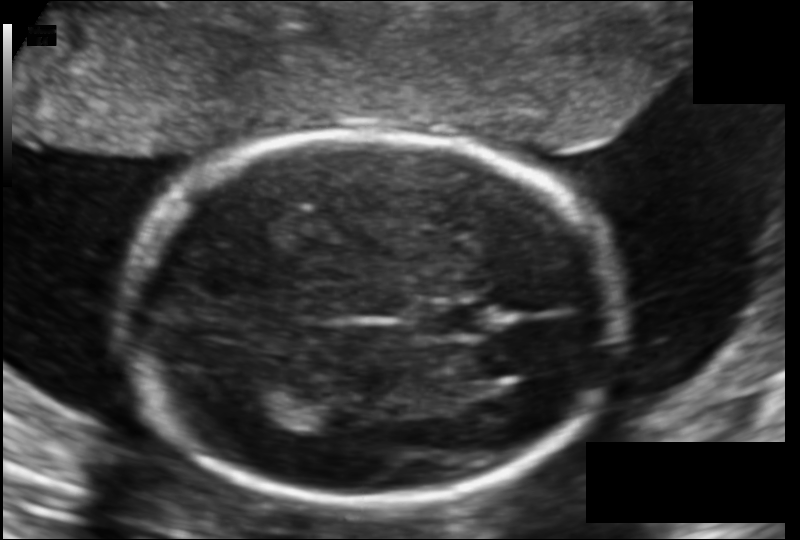
Fetal head ultrasound. Image width: 98.4 mm. Where is the cavum septum pellucidum?

CSP bounding box: [413,303,489,340]